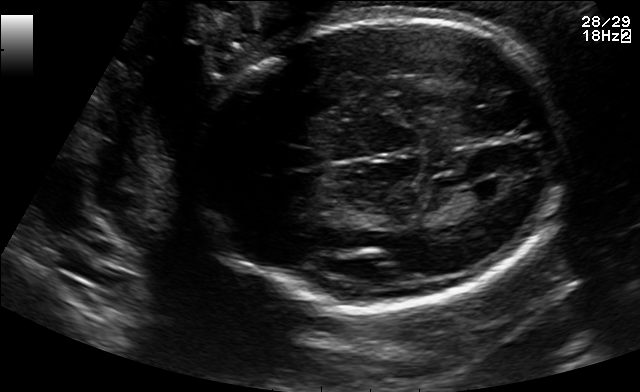
In this fetal brain, trans-ventricular plane, give the bounding box of the fetal head.

[200,14,574,310]